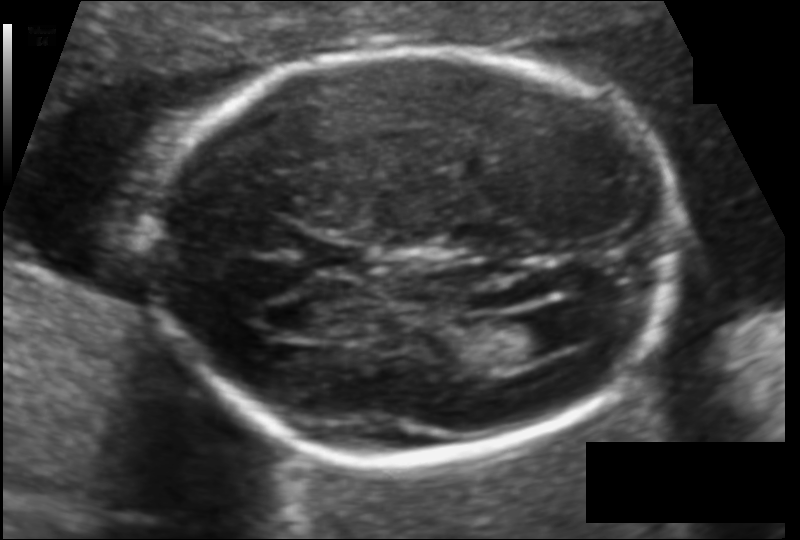
Fetal head ultrasound. Image width: 89.1 mm. Locate the cavum septum pellucidum.

CSP: [309,239,369,277]